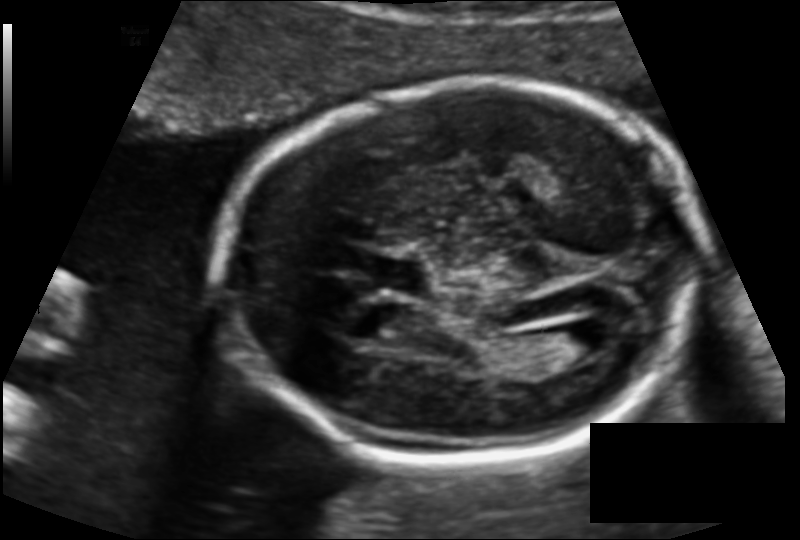
Fetal head ultrasound. Image width: 99.5 mm. Where is the cavum septum pellucidum?

CSP bounding box: [361,254,427,295]